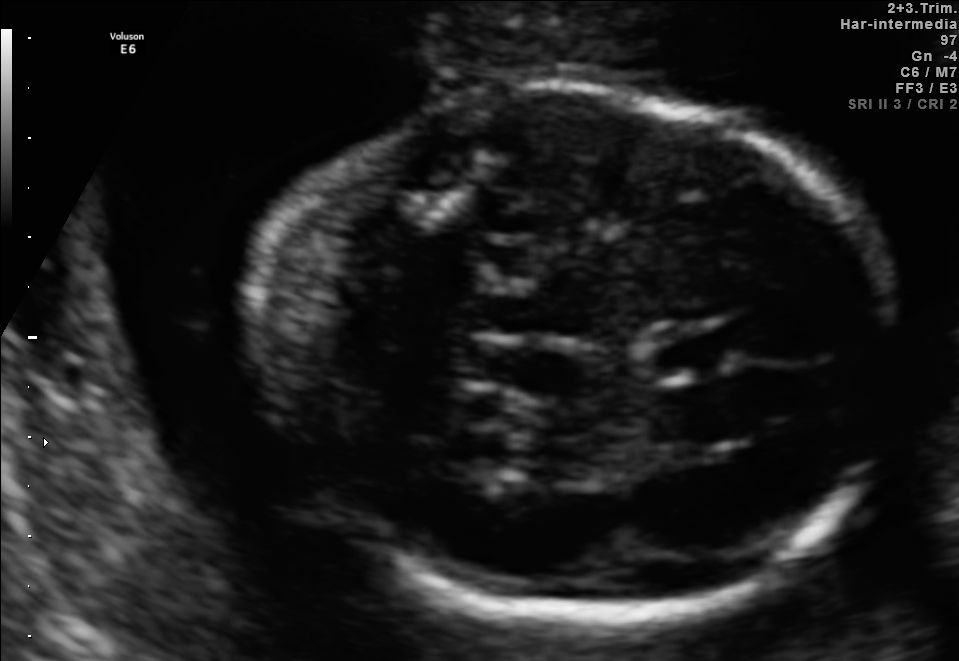
Fetal brain, trans-thalamic plane. Locate the fetal head and, if visible, the cavum septum pellucidum (CSP) and lateral ventricle (LV). Give bounding boxes as [x1,y1,x2,y2].

Head: [252,86,893,625]
CSP: [642,316,740,385]